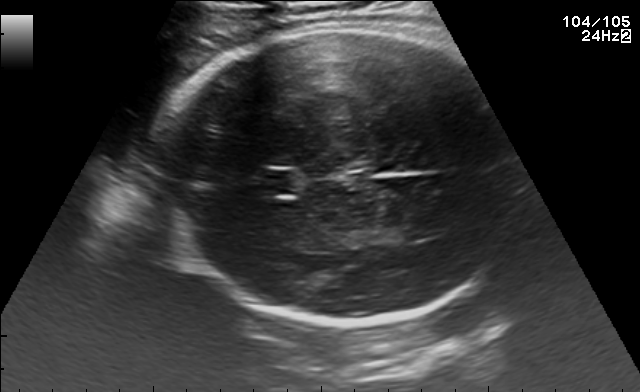
Fetal brain, trans-thalamic plane. Locate the fetal head.

Head: [151,24,508,326]